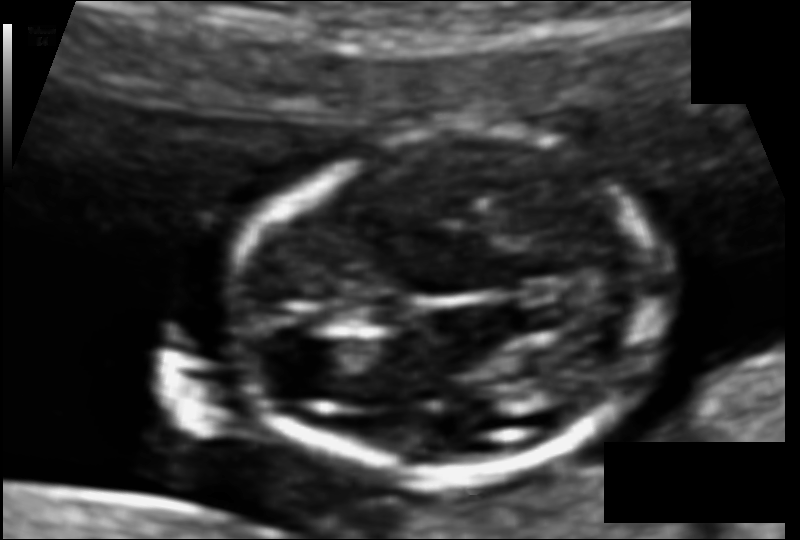
In this fetal head ultrasound, give bounding boxes for the head outline, cavum septum pellucidum (CSP), and lateral ventricle (LV), where visible. Image width: 60.3 mm.

Head: [232,132,665,473]